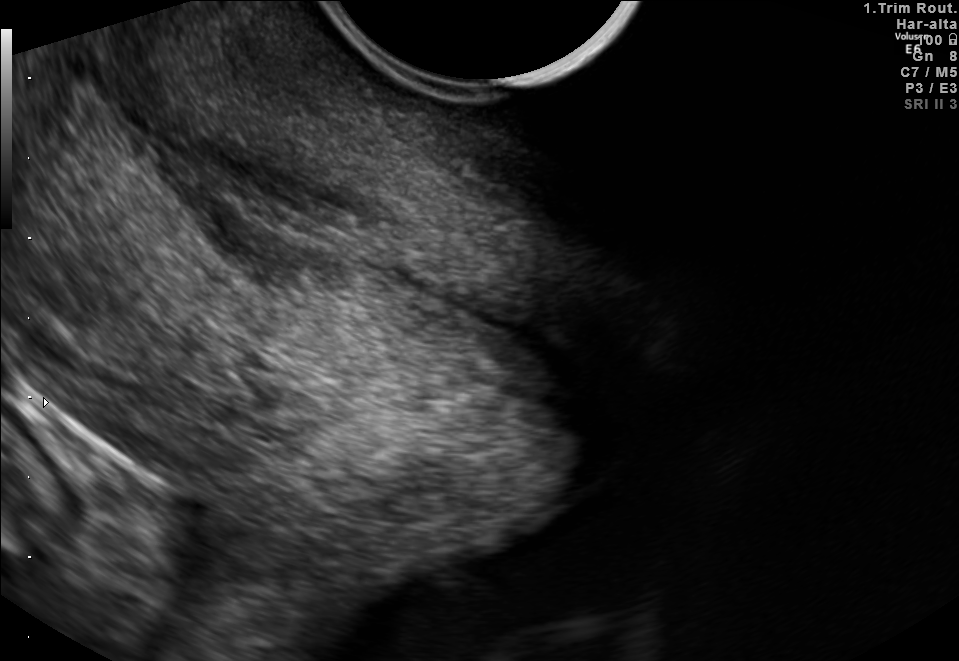
Classify this ultrasound image as one of these — fetal abdomen, fetal brain, fetal femur, fetal thorax, maternal cervix, or other. If it's fetal brain and one of the three standard brain planes (trans-thalamic, trans-cerebellum, trans-ventricular), name which.

Maternal cervix